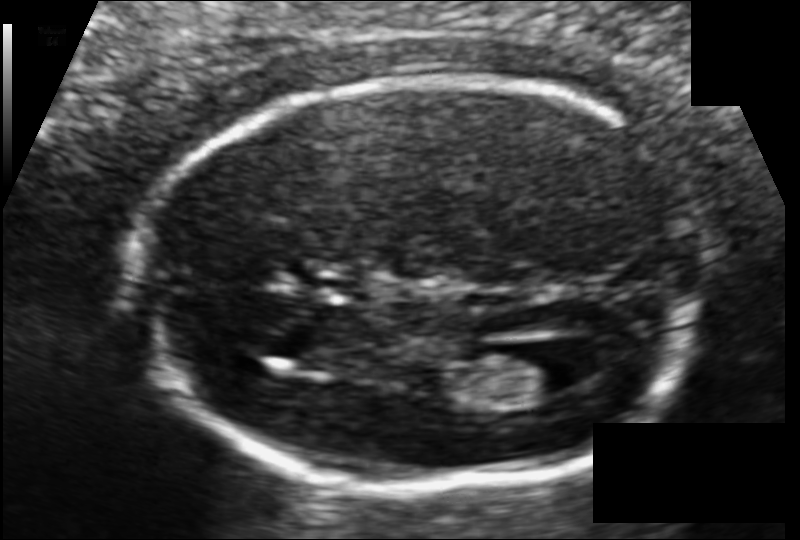
Fetal head ultrasound. Image width: 83.6 mm. Where is the lateral ventricle?

Lateral ventricle bounding box: [493,336,589,405]